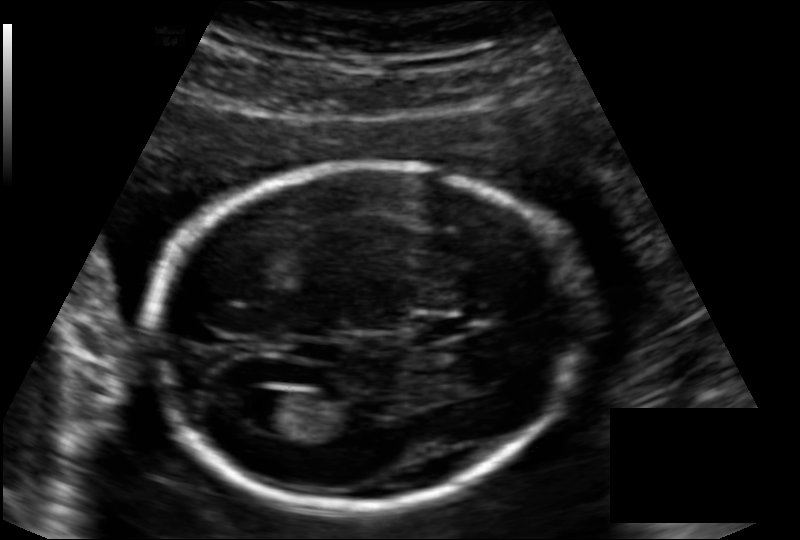
Fetal head ultrasound. Image width: 108.5 mm. Locate the lateral ventricle.

Lateral ventricle: [232,386,302,435]